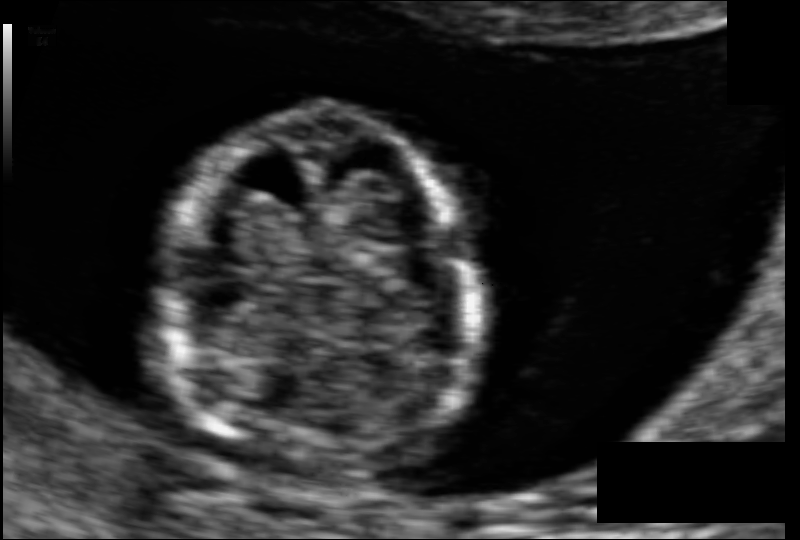
From this fetal ultrasound, estimate the head circumference (image width 54.8 mm).

Head circumference: 76.4 mm.